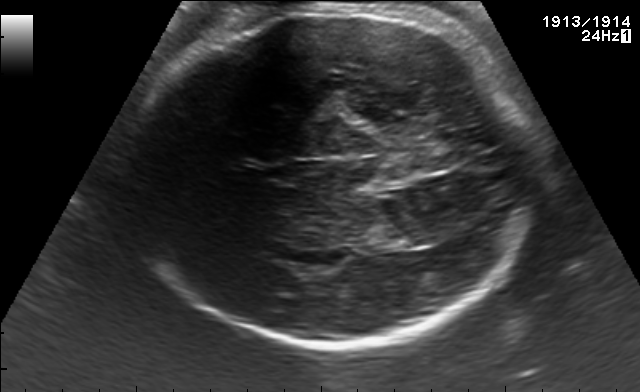
Fetal brain, trans-thalamic plane. Give [x1,y1,x2,y2] bounding boxes for each visible structure among: fetal head, CSP, LV.

Head: [120,13,527,349]